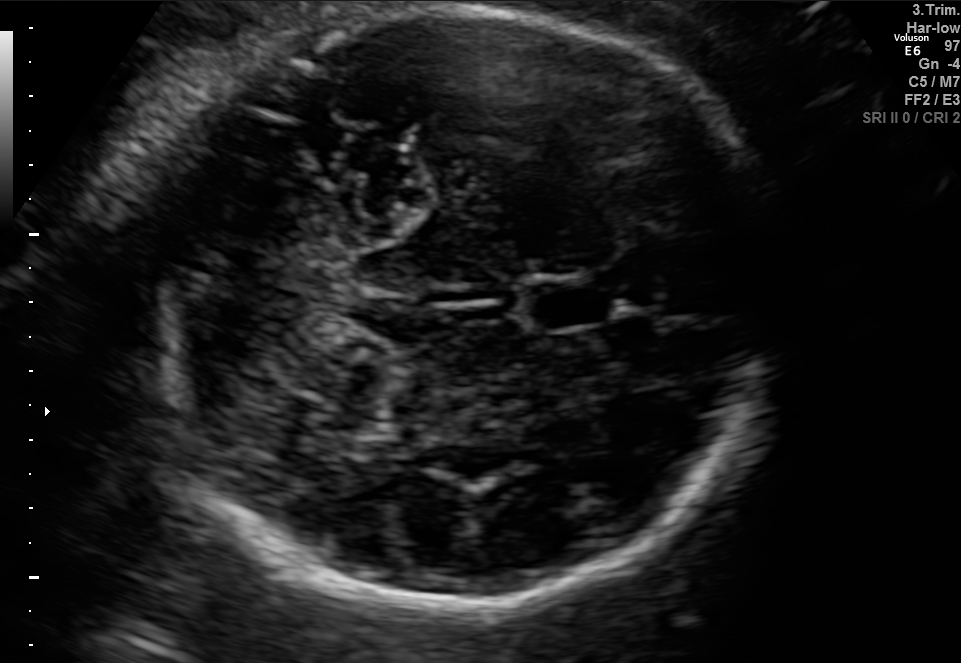
Fetal brain, trans-cerebellum plane. Where is the cavum septum pellucidum?

CSP bounding box: [523,276,612,334]